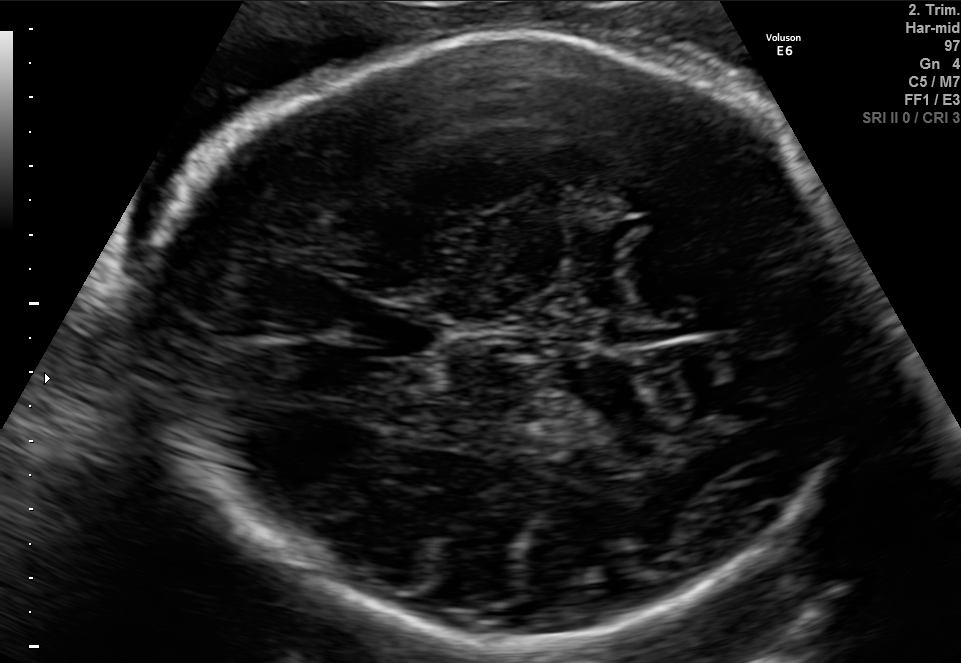
Fetal brain, trans-thalamic plane. Where is the fetal head?

Head bounding box: [148,31,861,648]